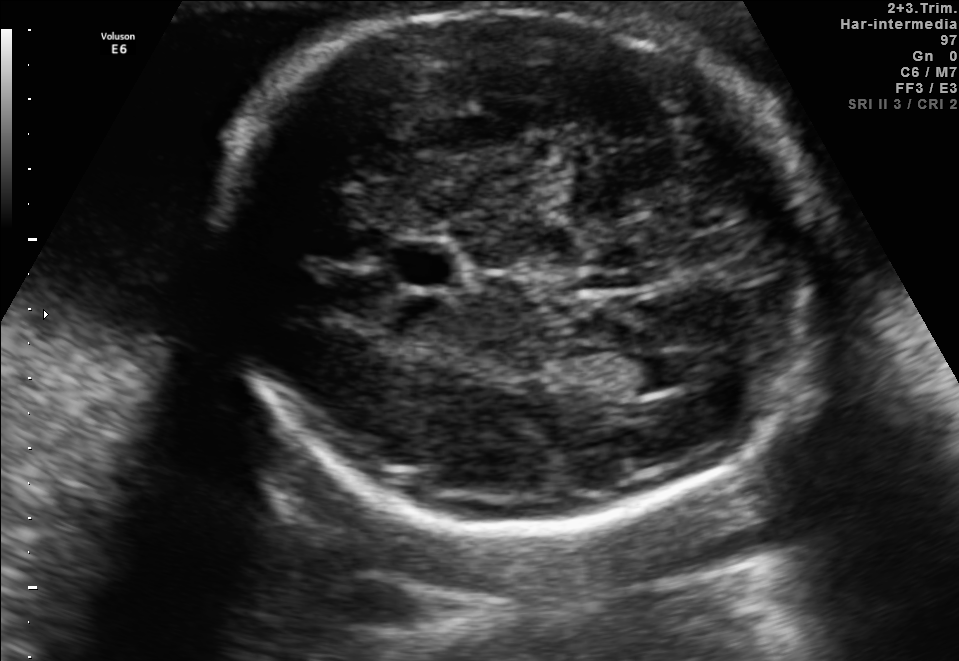
Fetal brain, trans-ventricular plane. Give [x1,y1,x2,y2] bounding boxes for each visible structure among: fetal head, CSP, LV.

Head: [184,2,853,539]
CSP: [381,242,467,288]
Lateral ventricle: [623,343,701,397]